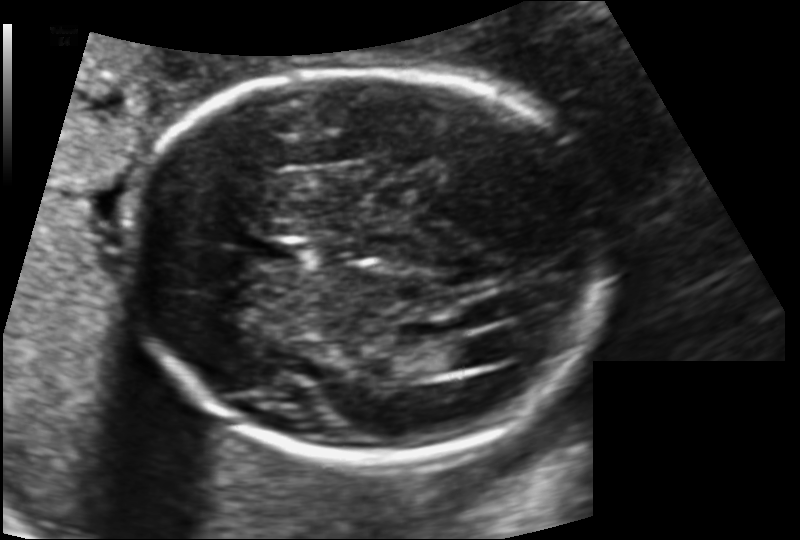
What is the fetal head circumference? Image width is 107.8 mm.

189.4 mm